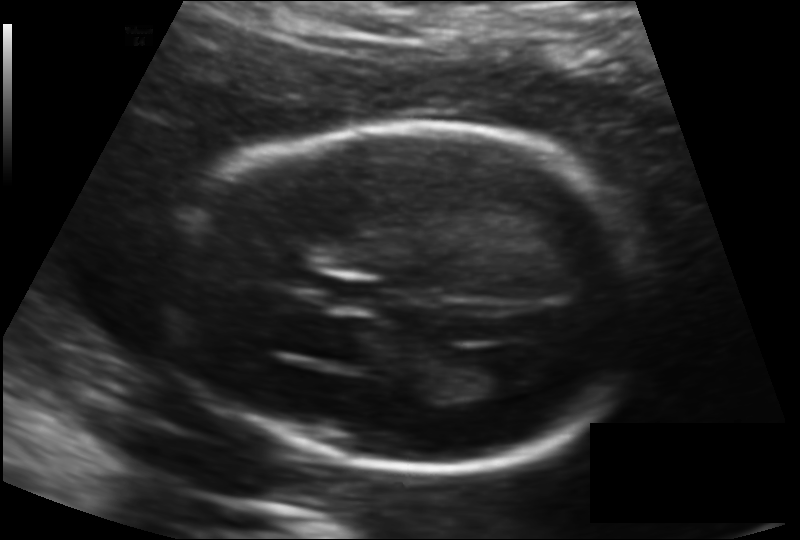
From this fetal ultrasound, estimate the head circumference (image width 108.1 mm).

Head circumference: 178.4 mm.